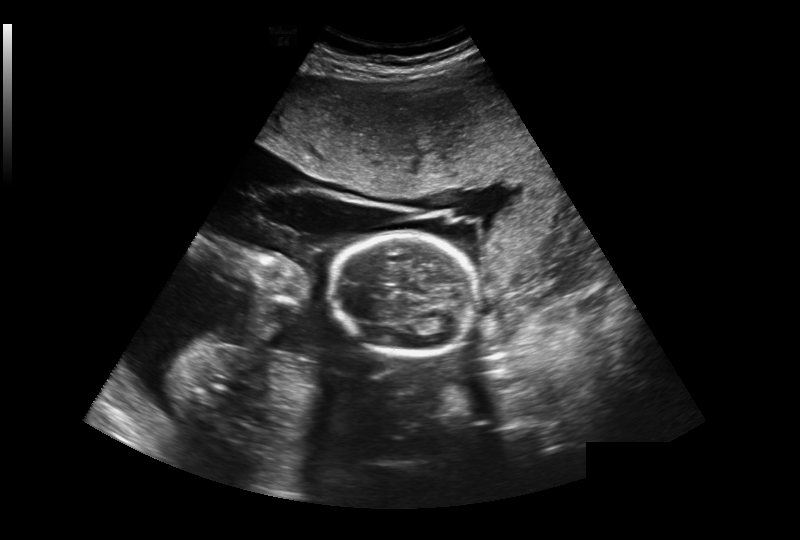
Fetal head ultrasound. Image width: 314.6 mm. Locate the fetal head.

Head: [331,234,477,355]